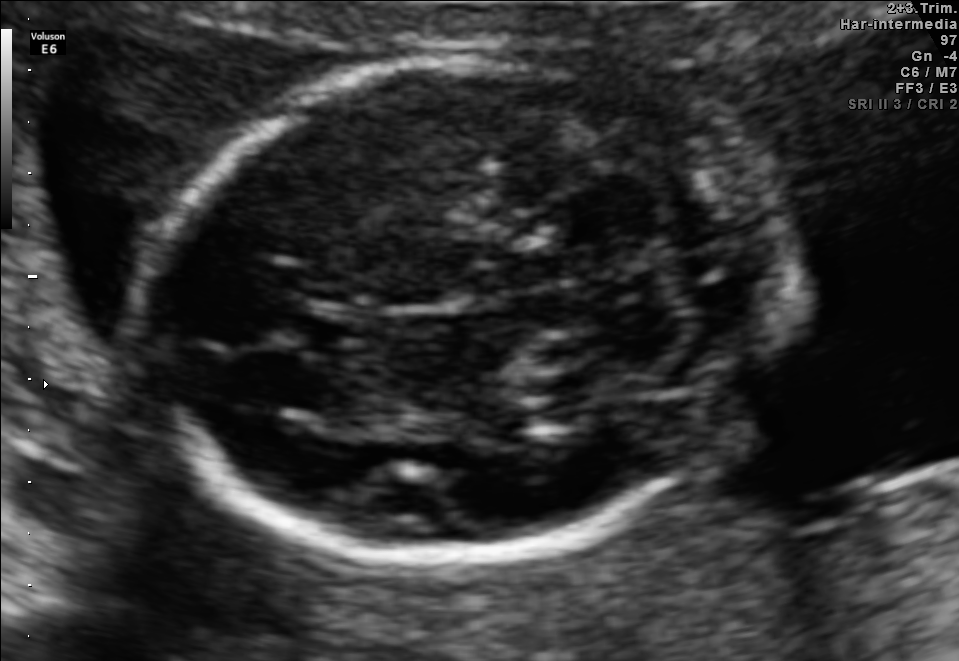
Fetal brain, trans-cerebellum plane. Where is the fetal head?

Head bounding box: [160,55,739,572]